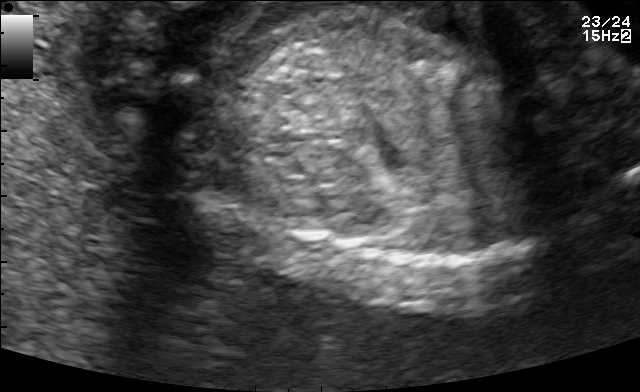
Which standard ultrasound plane is shown: fetal abdomen, fetal brain, fetal femur, fetal thorax, maternal cervix, or other? If it's fetal brain and one of the three standard brain planes (trans-thalamic, trans-cerebellum, trans-ventricular), name which.

Other